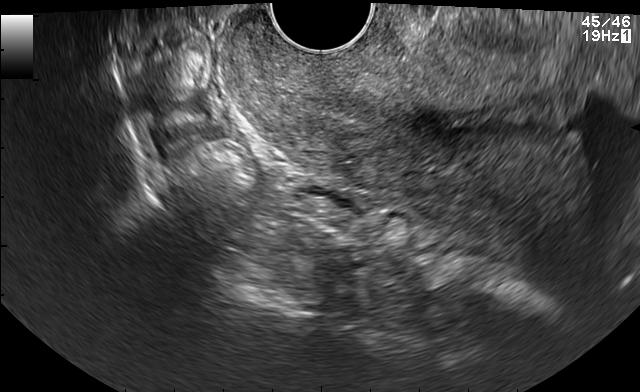
Identify the standard plane in this ultrasound image: fetal abdomen, fetal brain, fetal femur, fetal thorax, maternal cervix, or other. If it's fetal brain and one of the three standard brain planes (trans-thalamic, trans-cerebellum, trans-ventricular), name which.

Maternal cervix